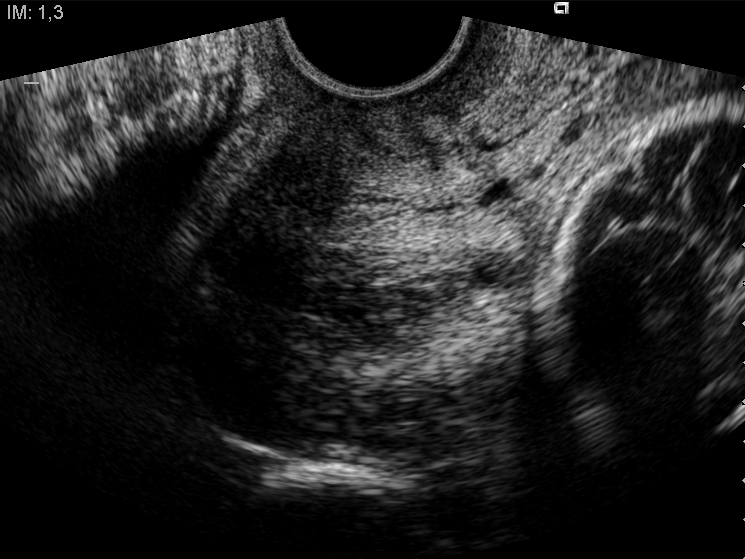
Classify this ultrasound image as one of these — fetal abdomen, fetal brain, fetal femur, fetal thorax, maternal cervix, or other. If it's fetal brain and one of the three standard brain planes (trans-thalamic, trans-cerebellum, trans-ventricular), name which.

Maternal cervix